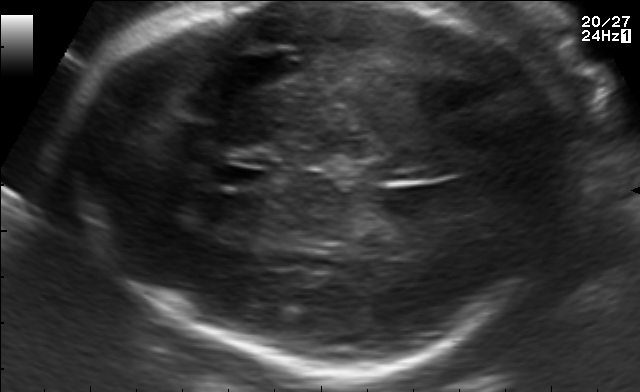
In this fetal brain, trans-thalamic plane, give the bounding box of the fetal head.

[46,4,561,362]